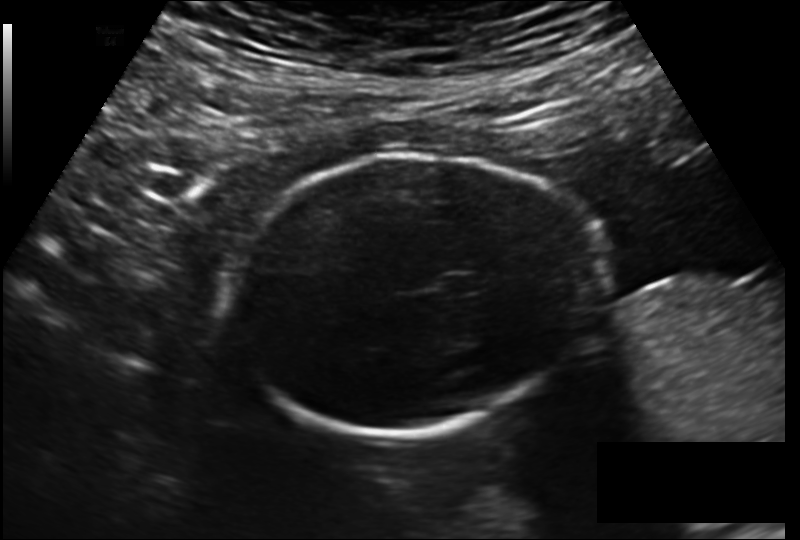
Fetal head ultrasound. Image width: 142.1 mm. Give [x1,y1,x2,y2] bounding boxes for each visible structure among: fetal head, CSP, LV.

Head: [237,151,596,438]
CSP: [441,272,478,295]